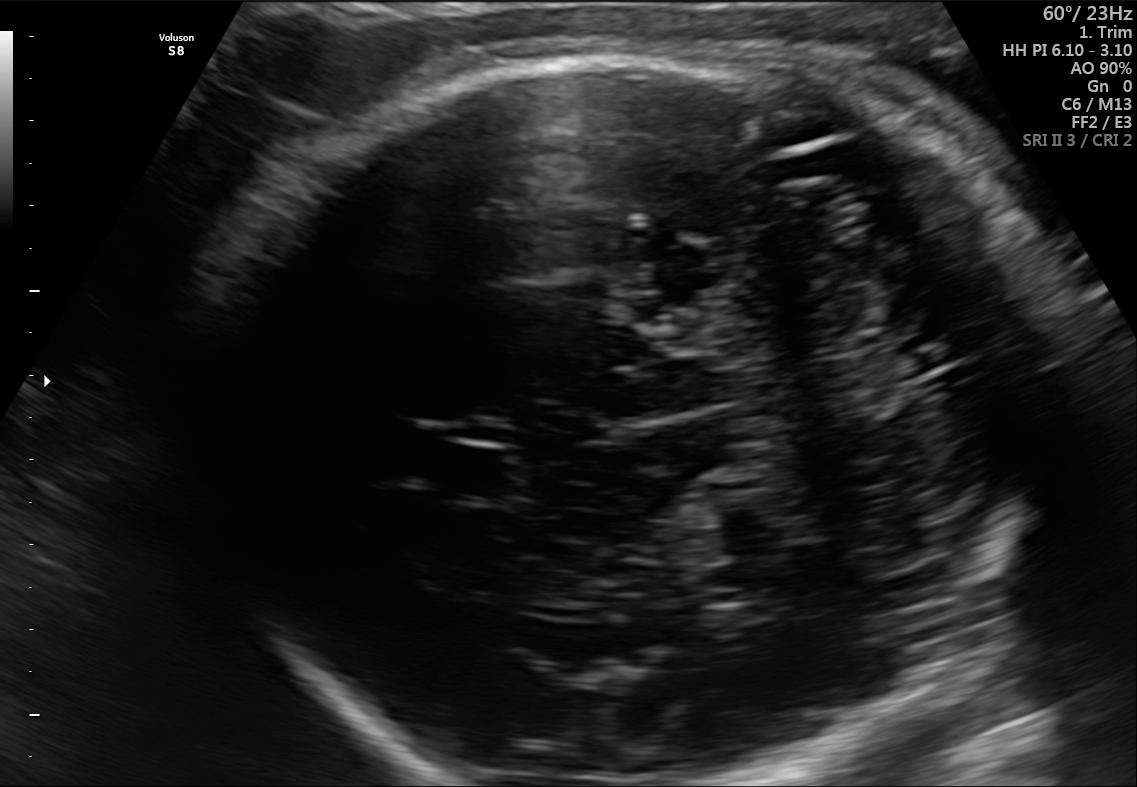
Fetal brain, trans-cerebellum plane. Locate the fetal head and, if visible, the cavum septum pellucidum (CSP) and lateral ventricle (LV). Give bounding boxes as [x1,y1,x2,y2].

Head: [203,50,1055,785]
CSP: [418,432,531,512]